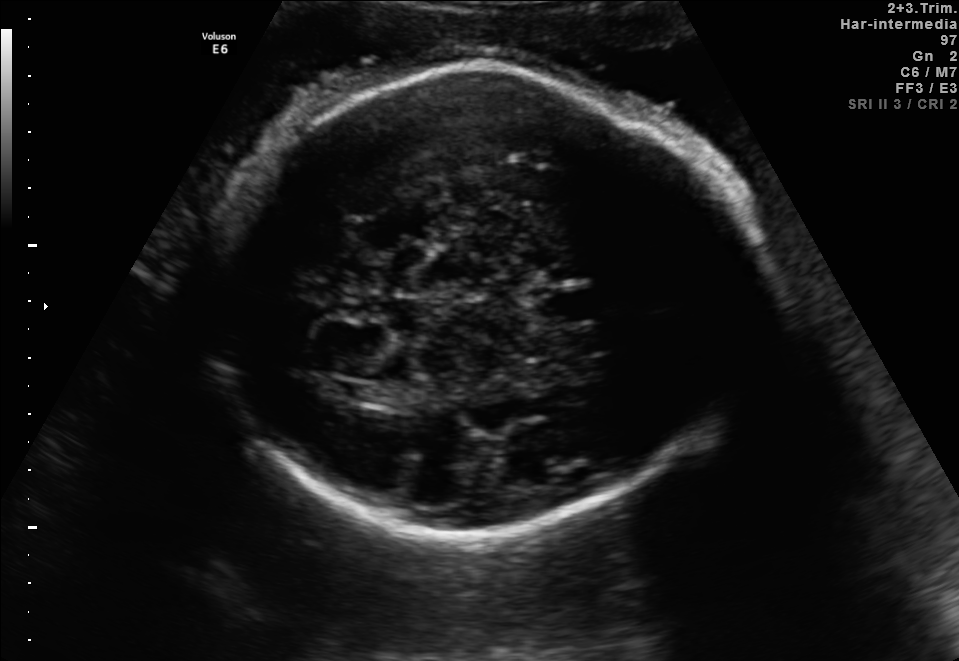
Fetal brain, trans-thalamic plane. Where is the fetal head?

Head bounding box: [207,65,764,534]